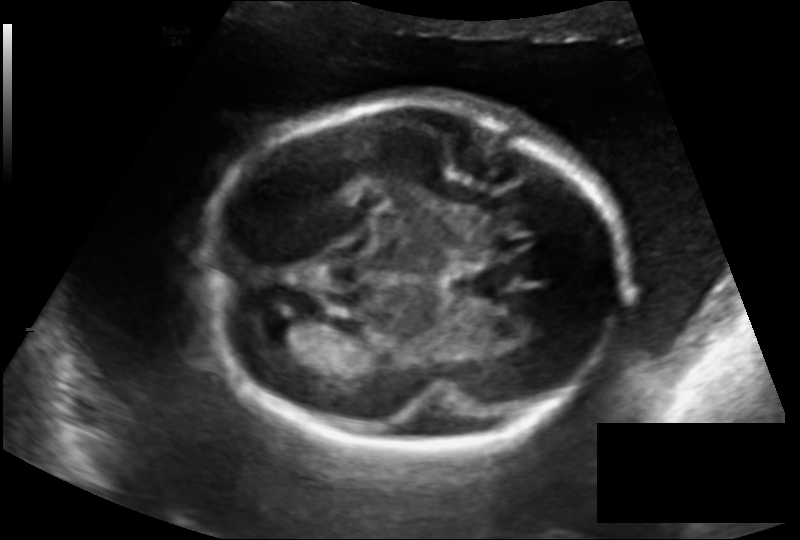
Estimate the fetal head circumference from this 2D ultrasound. Image width: 129.7 mm.

Head circumference: 199.5 mm.